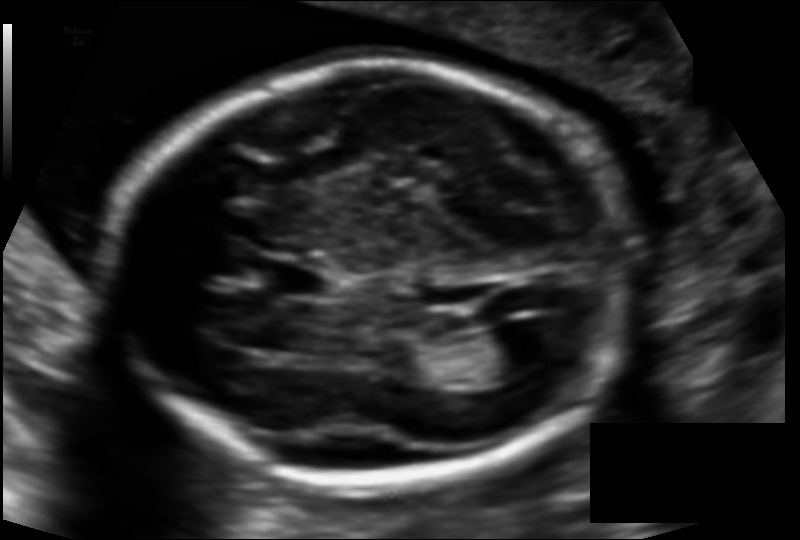
In this fetal head ultrasound, give bounding boxes for the head outline, cavum septum pellucidum (CSP), and lateral ventricle (LV), where visible. Image width: 96.7 mm.

Head: [110,63,626,484]
CSP: [259,256,330,300]
Lateral ventricle: [467,318,554,385]